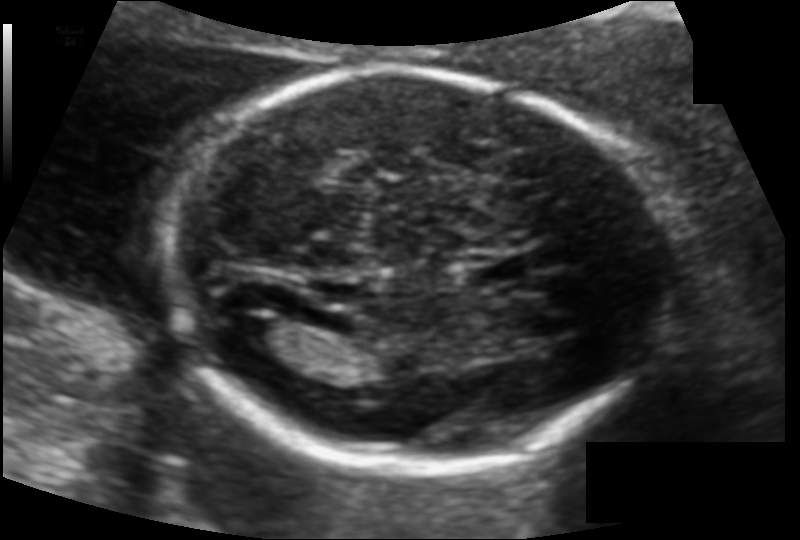
Fetal head ultrasound. Image width: 91.9 mm. Locate the fetal head and, if visible, the cavum septum pellucidum (CSP) and lateral ventricle (LV). Give bounding boxes as [x1,y1,x2,y2].

Head: [164,70,666,465]
CSP: [465,249,534,295]
Lateral ventricle: [227,314,285,350]